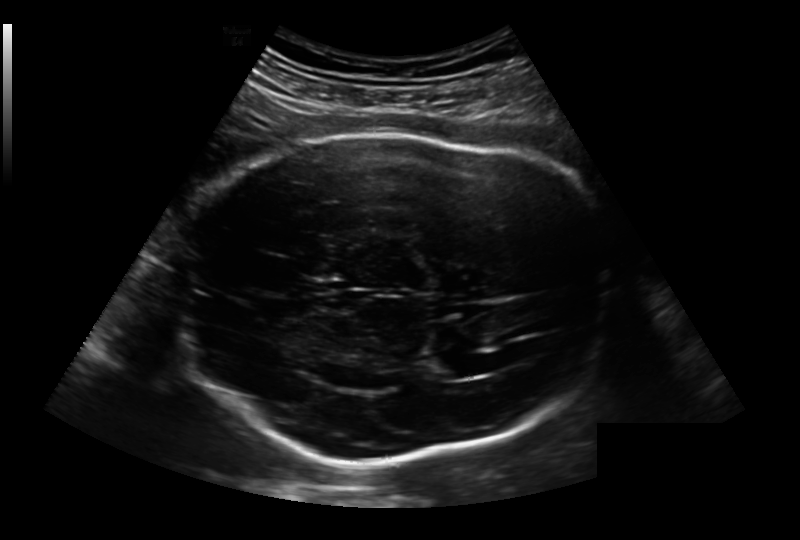
In this fetal head ultrasound, give the bounding box of the lateral ventricle. Image width: 188.6 mm.

[425,352,476,381]